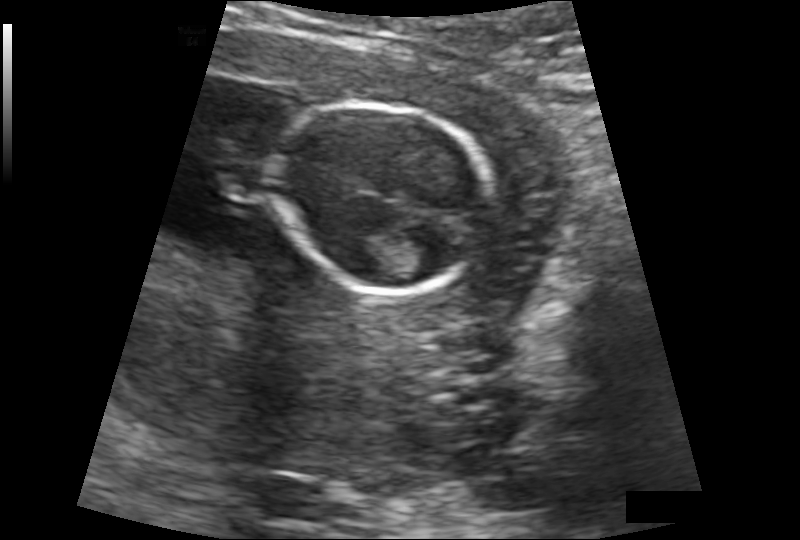
Fetal head ultrasound. Image width: 105.8 mm. Where is the fetal head?

Head bounding box: [274,105,492,291]